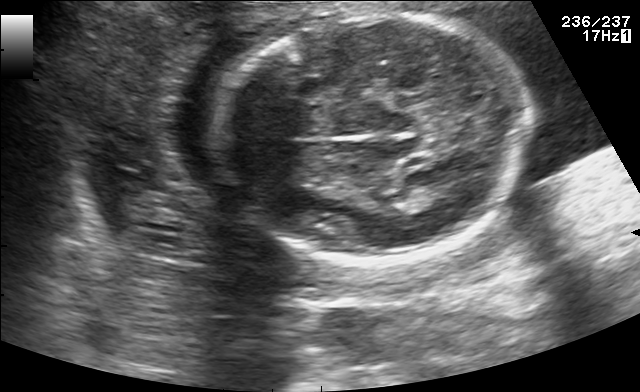
In this fetal brain, trans-thalamic plane, give the bounding box of the lateral ventricle.

[404,171,463,214]